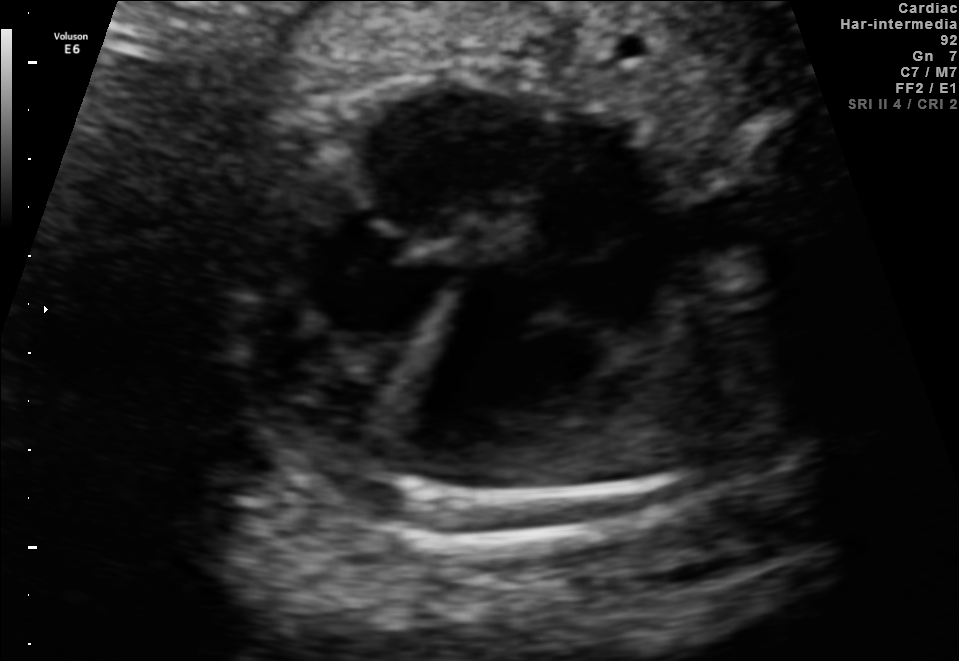
Which standard ultrasound plane is shown: fetal abdomen, fetal brain, fetal femur, fetal thorax, maternal cervix, or other? If it's fetal brain and one of the three standard brain planes (trans-thalamic, trans-cerebellum, trans-ventricular), name which.

Fetal thorax